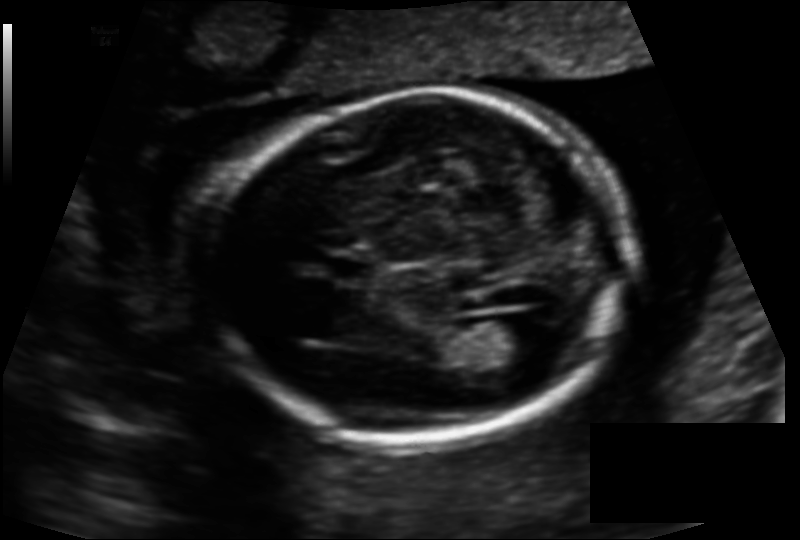
Fetal head ultrasound. Image width: 107.3 mm. Locate the lateral ventricle.

Lateral ventricle: [491,306,559,363]